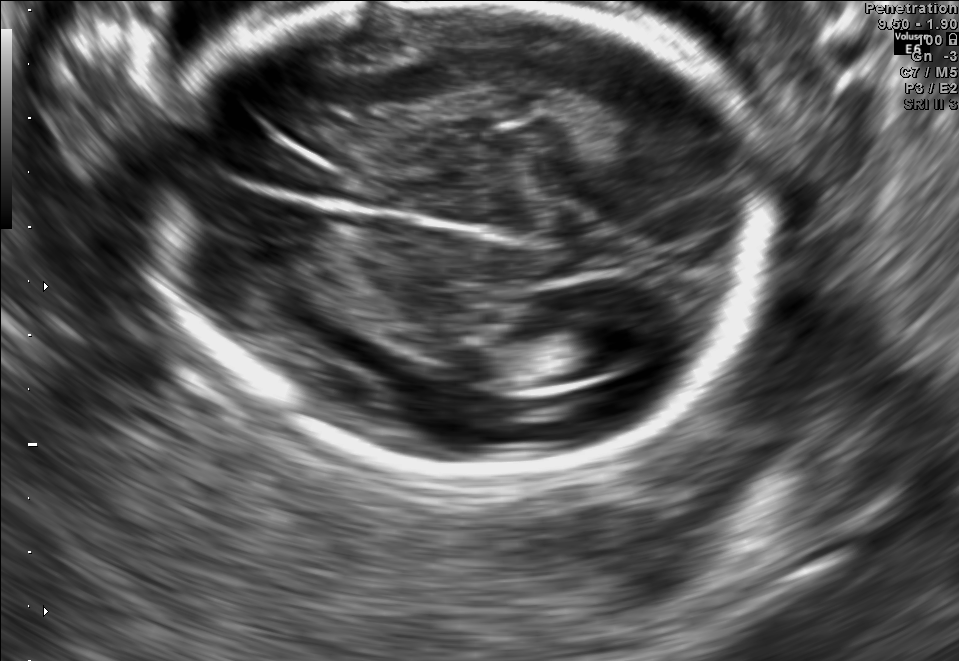
Fetal brain, trans-ventricular plane. Where is the fetal head?

Head bounding box: [146,3,777,466]